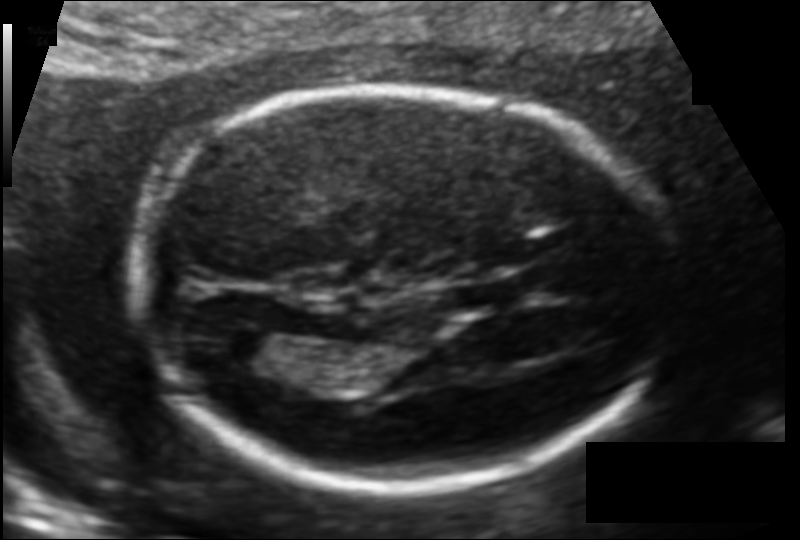
What is the fetal head circumference? Image width is 87.0 mm.

166.4 mm